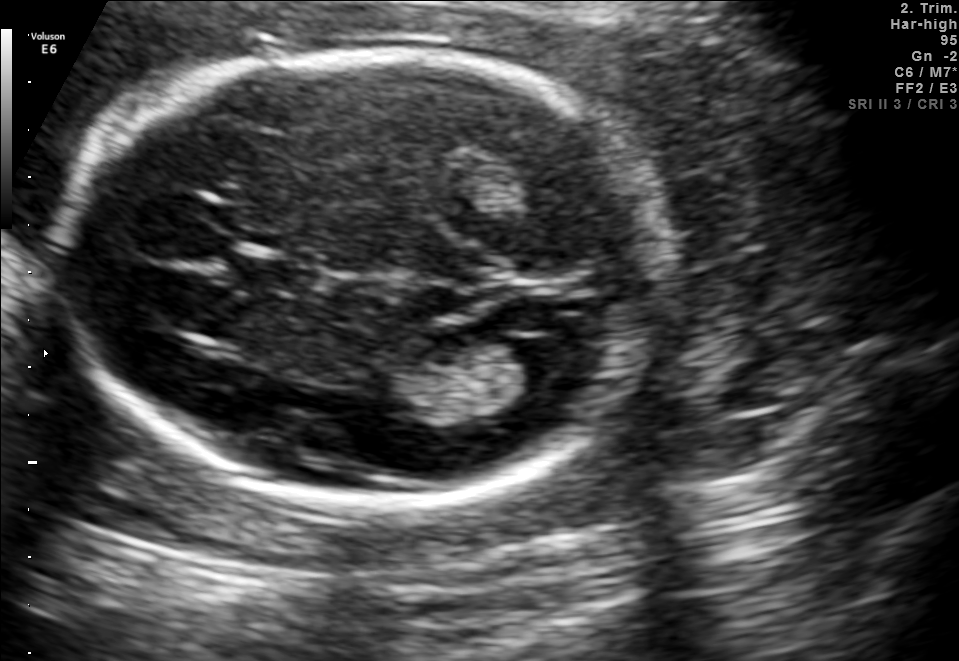
Fetal brain, trans-ventricular plane. Locate the fetal head and, if visible, the cavum septum pellucidum (CSP) and lateral ventricle (LV). Give bounding boxes as [x1,y1,x2,y2].

Head: [54,47,677,506]
CSP: [225,248,325,299]
Lateral ventricle: [508,336,585,383]